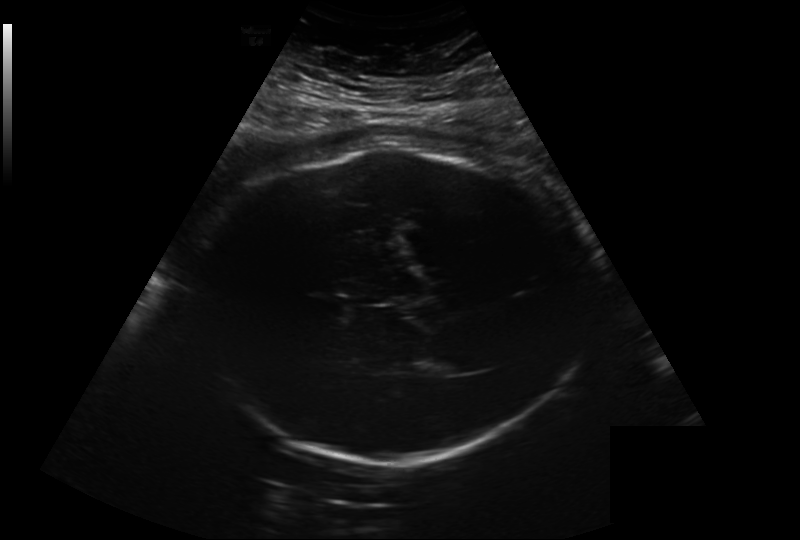
From this fetal ultrasound, estimate the head circumference (image width 225.2 mm).

Head circumference: 327.5 mm.